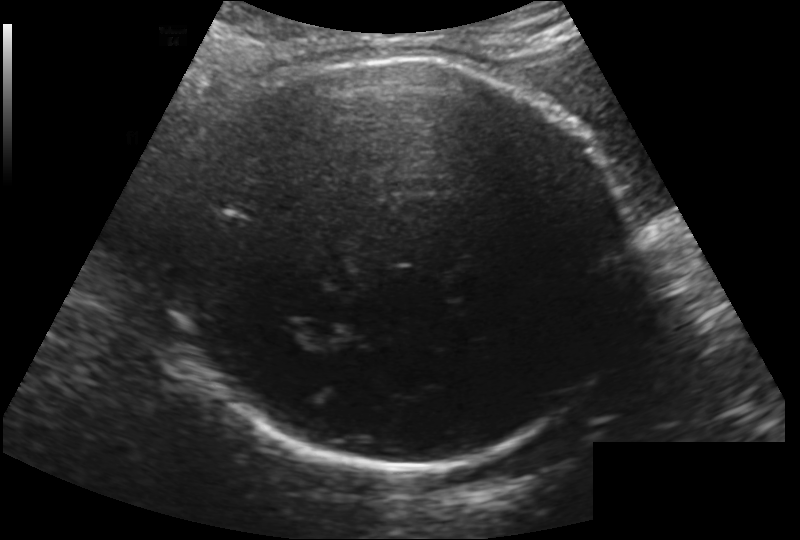
Fetal head ultrasound. Image width: 160.1 mm. Locate the fetal head.

Head: [166,59,632,471]